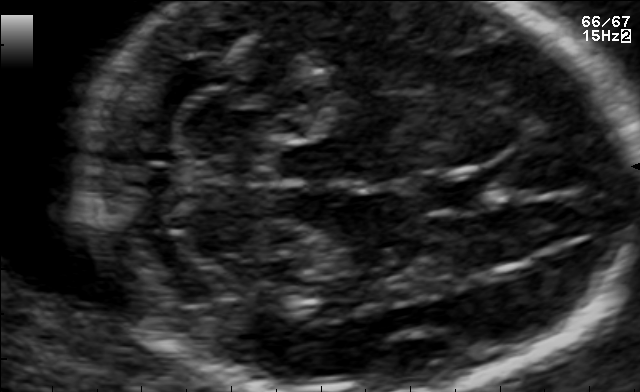
Fetal brain, trans-cerebellum plane. Where is the cavum septum pellucidum?

CSP bounding box: [415,163,504,219]